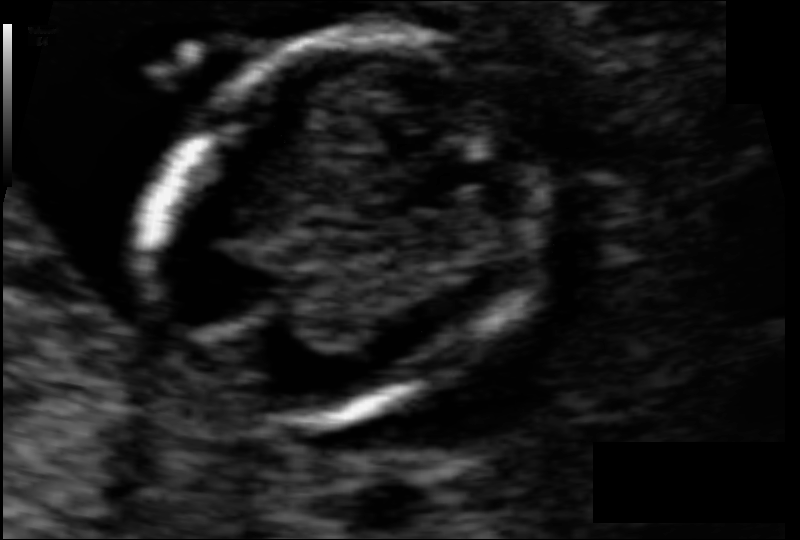
In this fetal head ultrasound, give bounding boxes for the head outline, cavum septum pellucidum (CSP), and lateral ventricle (LV), where visible. Image width: 48.5 mm.

Head: [148,37,539,418]